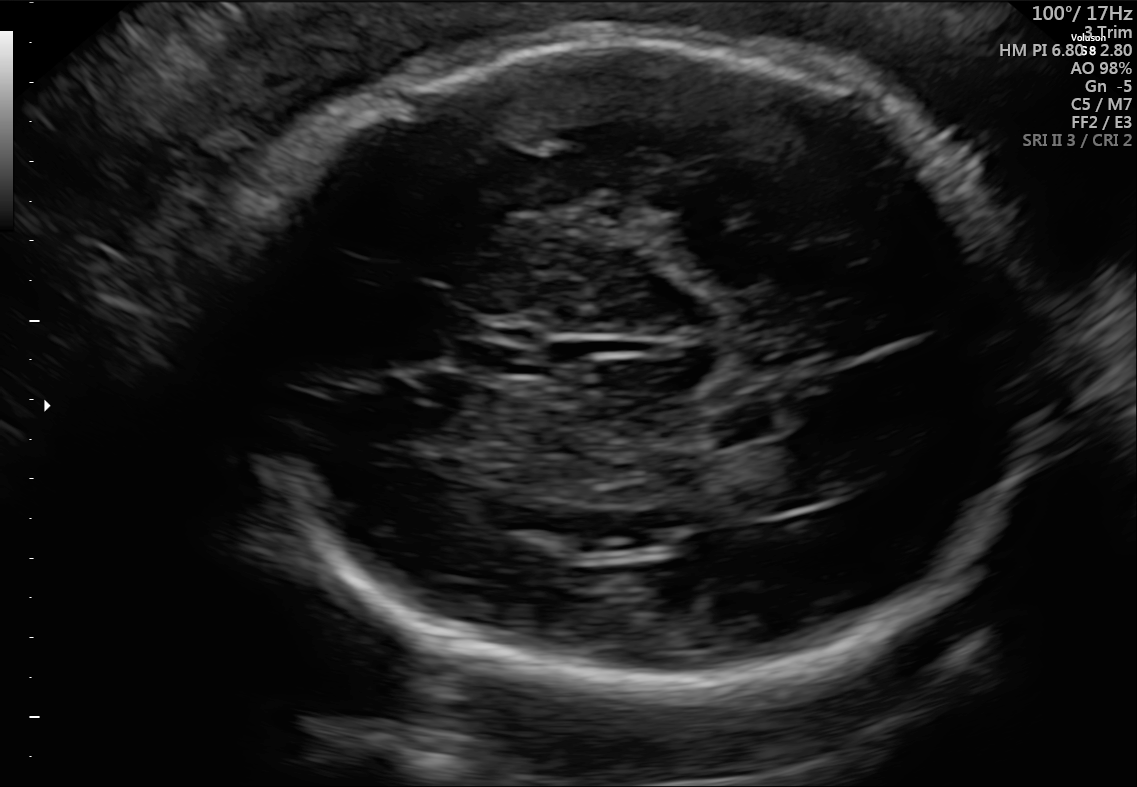
Fetal brain, trans-thalamic plane. Where is the fetal head?

Head bounding box: [210,29,1048,699]